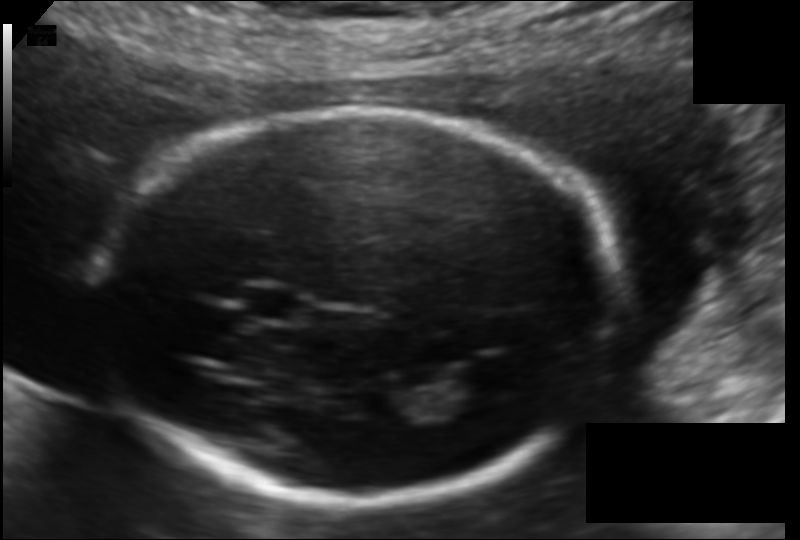
What is the fetal head circumference? Image width is 96.1 mm.

179.5 mm